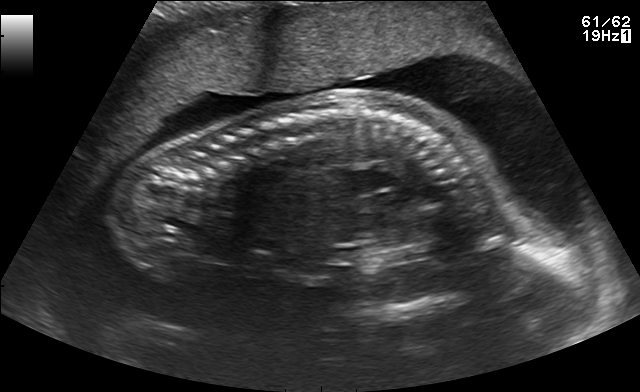
Identify the standard plane in this ultrasound image: fetal abdomen, fetal brain, fetal femur, fetal thorax, maternal cervix, or other. If it's fetal brain and one of the three standard brain planes (trans-thalamic, trans-cerebellum, trans-ventricular), name which.

Other